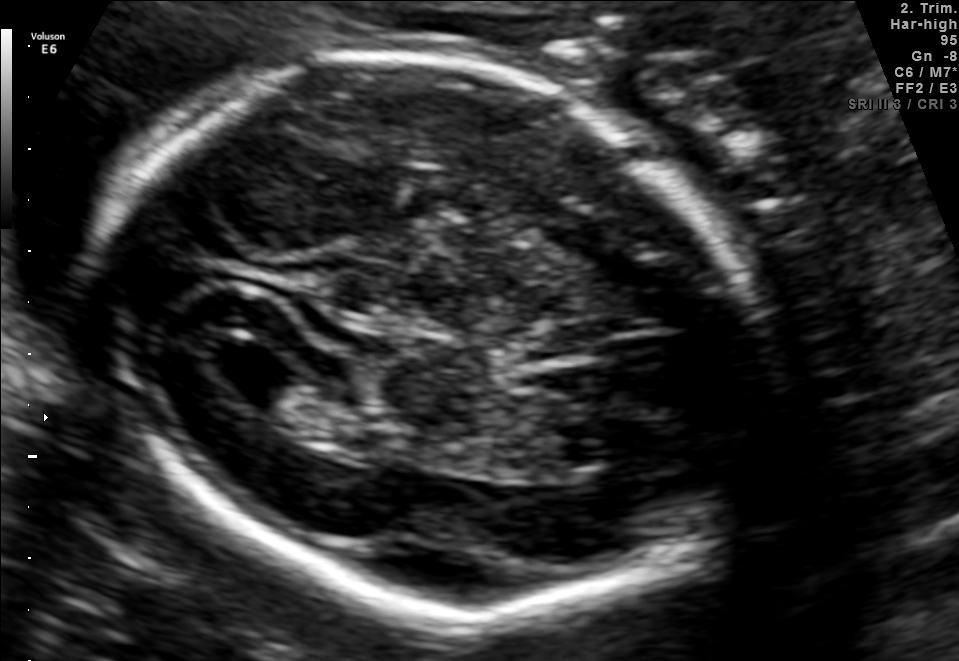
This is a 2D ultrasound frame. Does it show fetal abdomen, fetal brain, fetal femur, fetal thorax, maternal cervix, or other? If it's fetal brain and one of the three standard brain planes (trans-thalamic, trans-cerebellum, trans-ventricular), name which.

Fetal brain (trans-ventricular plane)